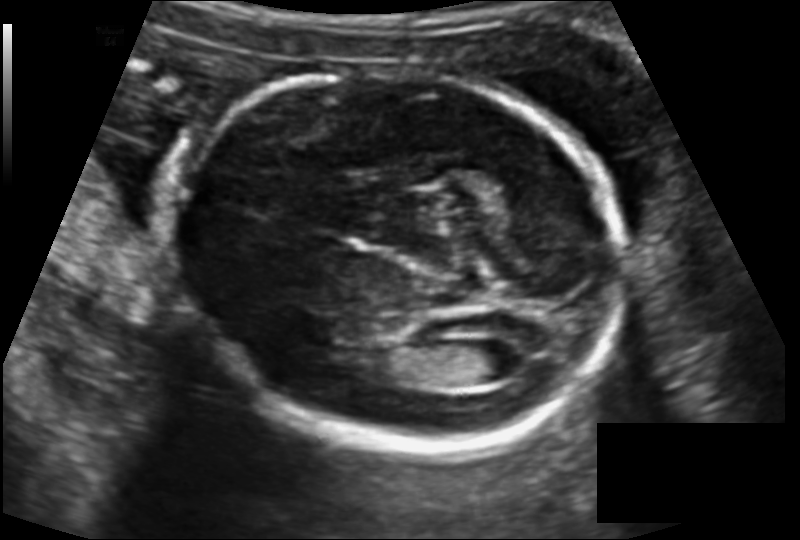
Fetal head ultrasound. Image width: 103.4 mm. Where is the lateral ventricle?

Lateral ventricle bounding box: [463,336,527,386]